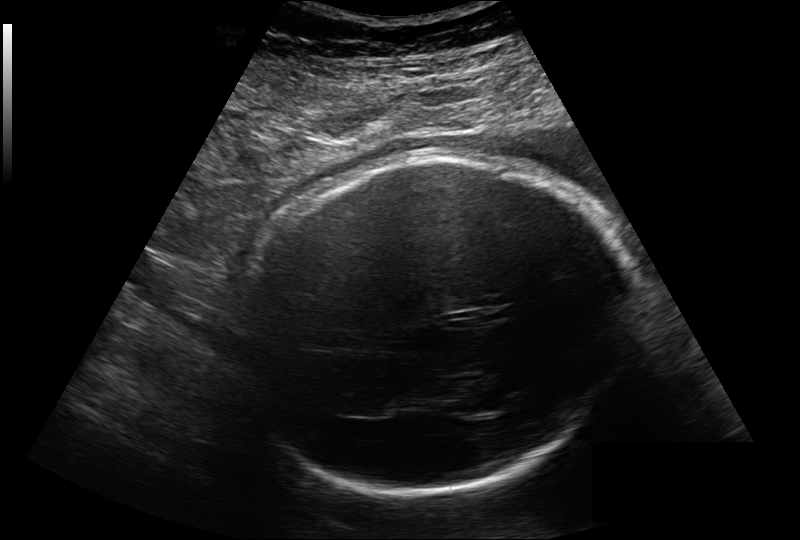
Fetal head ultrasound. Image width: 211.0 mm. Give [x1,y1,x2,y2] bounding boxes for each visible structure among: fetal head, CSP, LV.

Head: [236,154,631,493]